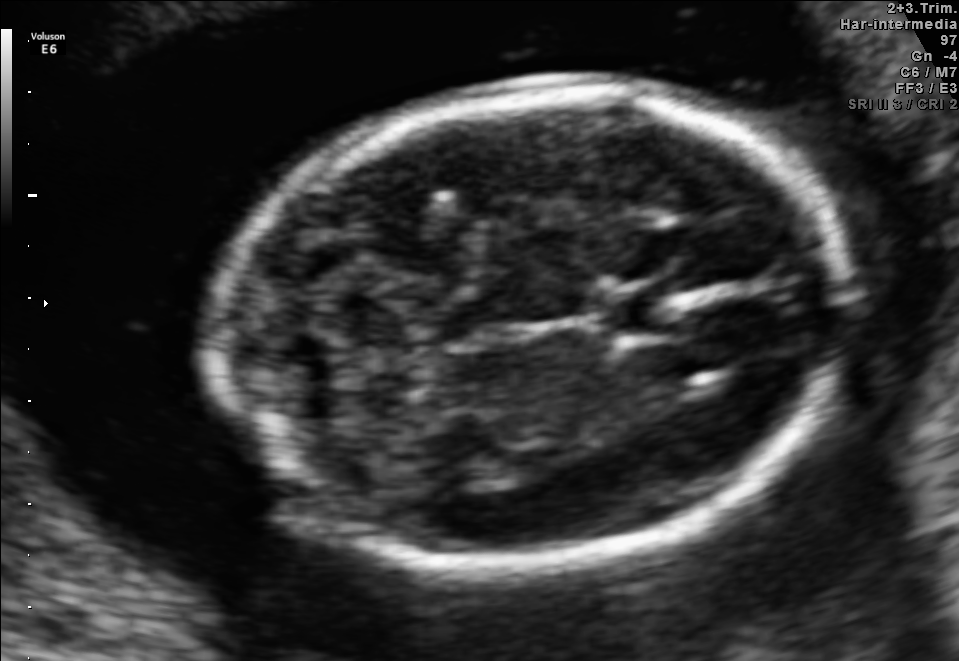
Fetal brain, trans-cerebellum plane. Locate the fetal head.

Head: [226,85,841,564]